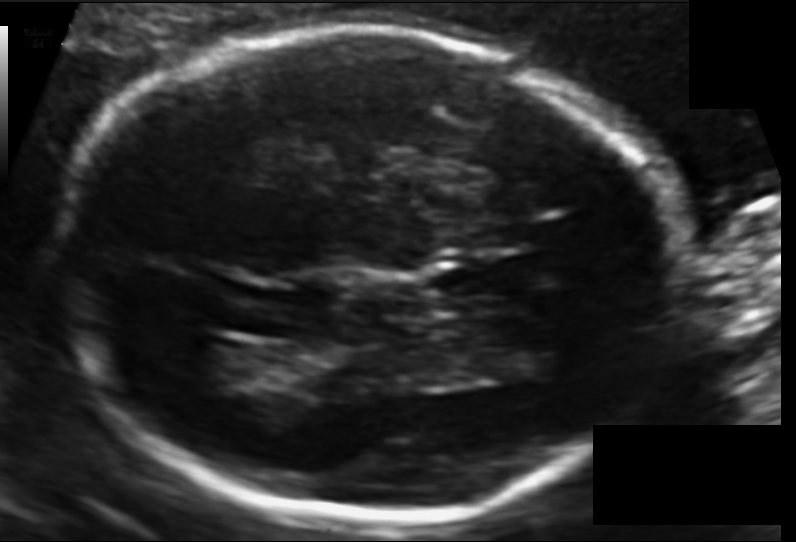
Fetal head ultrasound. Image width: 95.4 mm. Locate the lateral ventricle.

Lateral ventricle: [164,330,251,388]